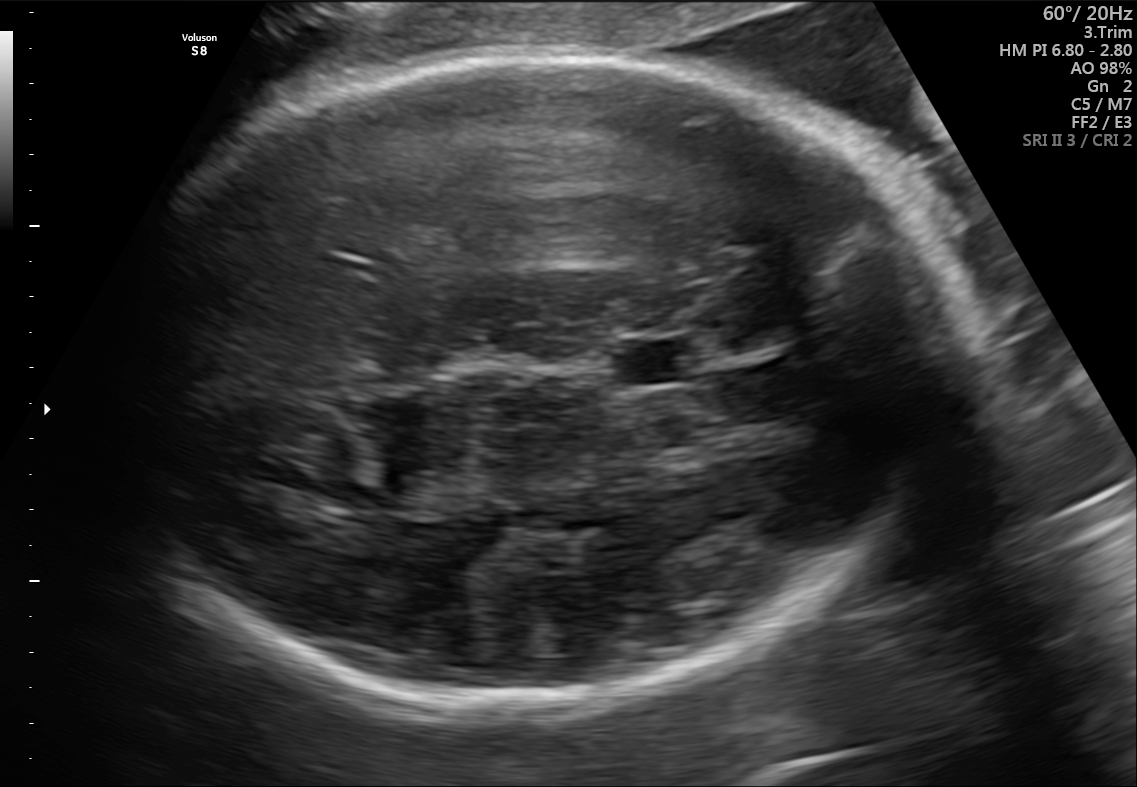
In this fetal brain, trans-thalamic plane, give the bounding box of the cavum septum pellucidum.

[614,336,706,388]